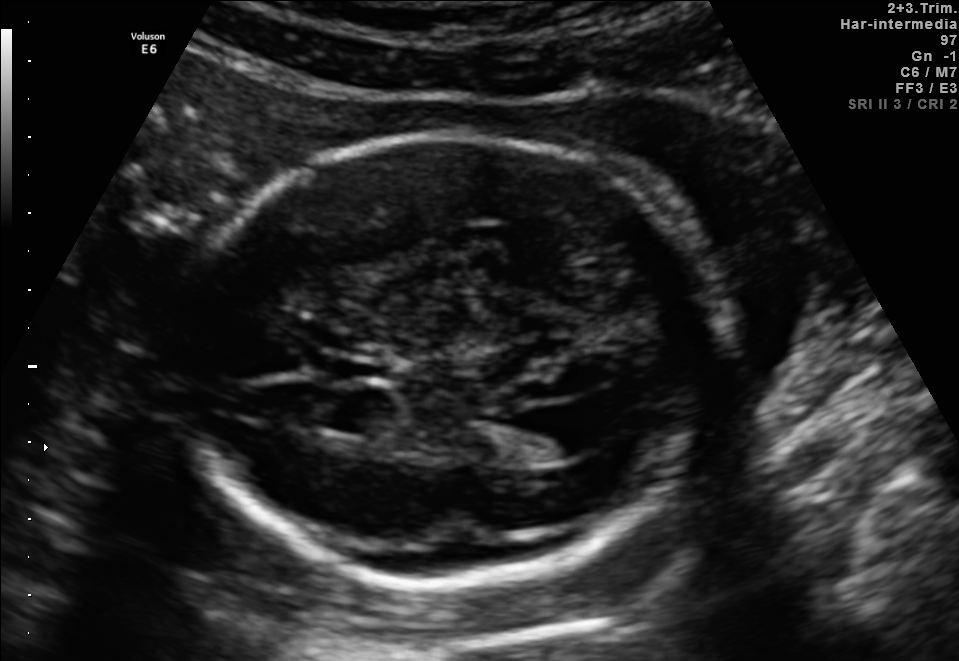
In this fetal brain, trans-ventricular plane, give the bounding box of the cavum septum pellucidum.

[325,359,389,379]